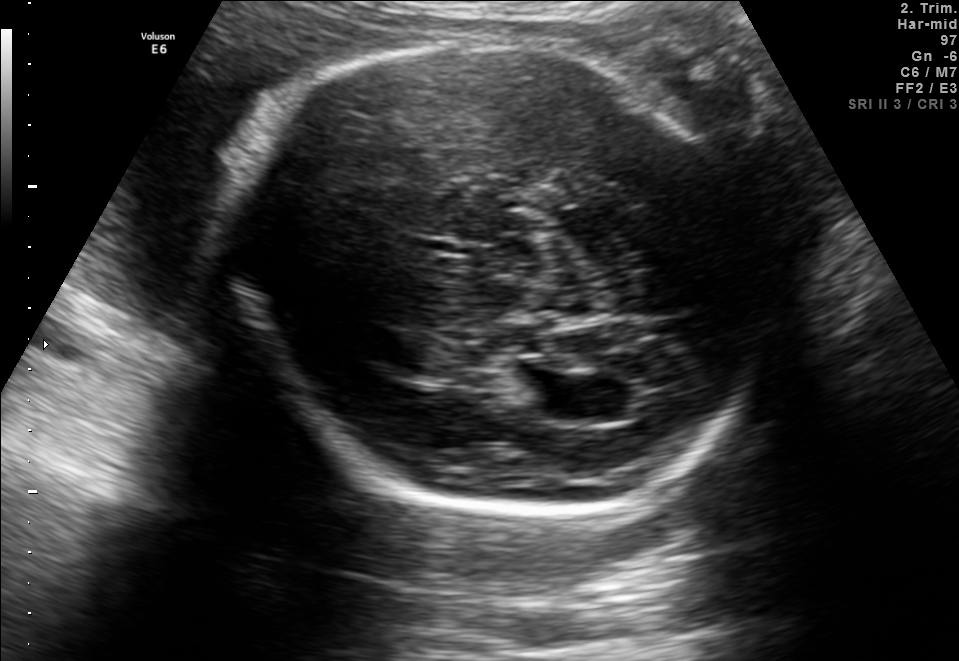
In this fetal brain, trans-ventricular plane, give the bounding box of the lateral ventricle.

[511,370,587,422]